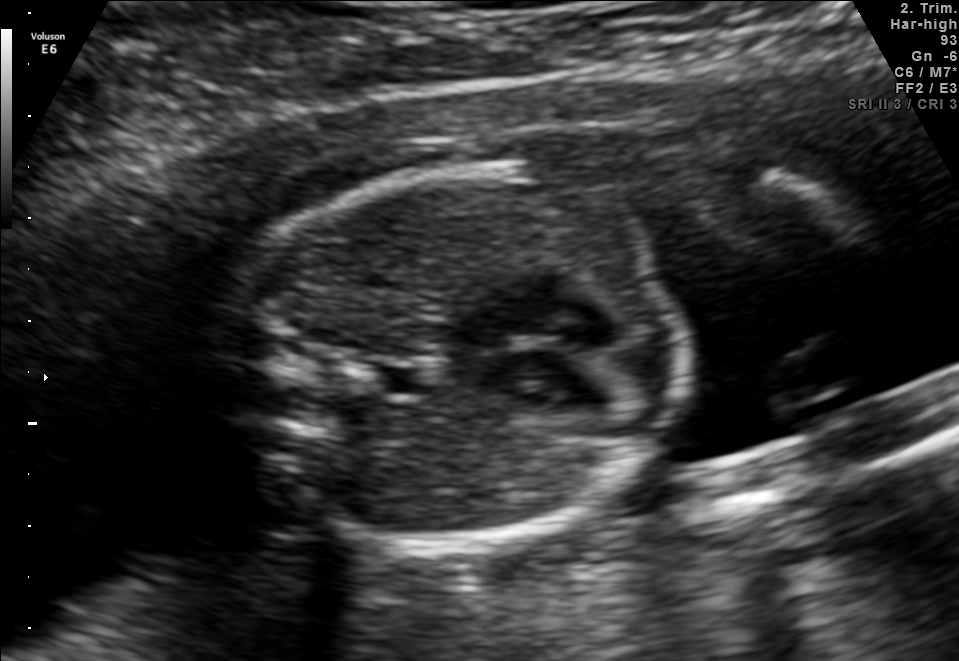
Identify the standard plane in this ultrasound image: fetal abdomen, fetal brain, fetal femur, fetal thorax, maternal cervix, or other. If it's fetal brain and one of the three standard brain planes (trans-thalamic, trans-cerebellum, trans-ventricular), name which.

Fetal thorax